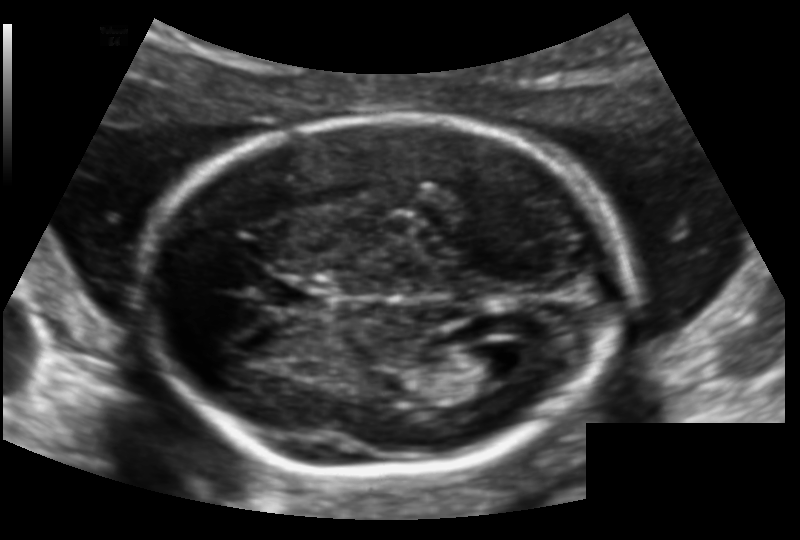
In this fetal head ultrasound, give the bounding box of the cavum septum pellucidum. Image width: 102.0 mm.

[266,276,325,313]